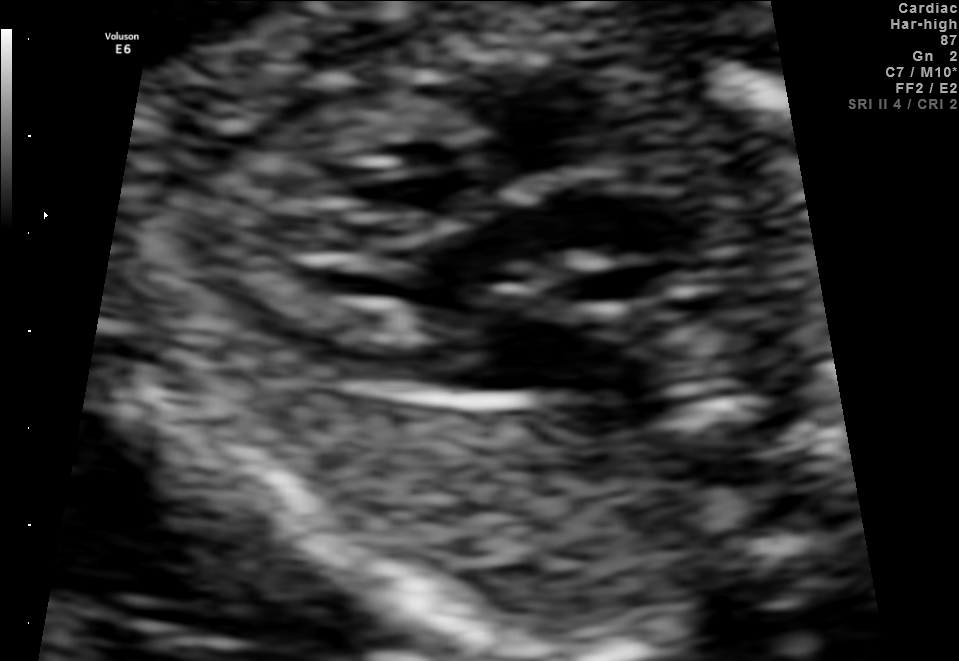
Which standard ultrasound plane is shown: fetal abdomen, fetal brain, fetal femur, fetal thorax, maternal cervix, or other? If it's fetal brain and one of the three standard brain planes (trans-thalamic, trans-cerebellum, trans-ventricular), name which.

Other